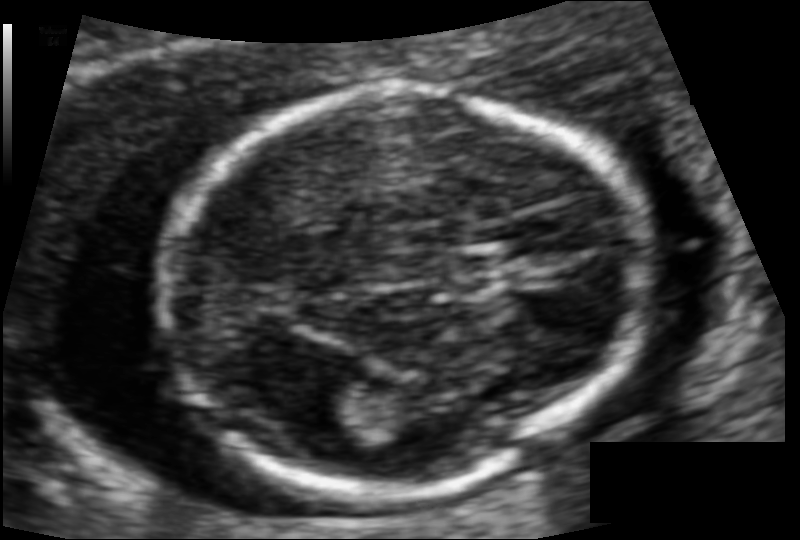
Fetal head ultrasound. Image width: 66.5 mm. Where is the fetal head?

Head bounding box: [164,87,637,493]